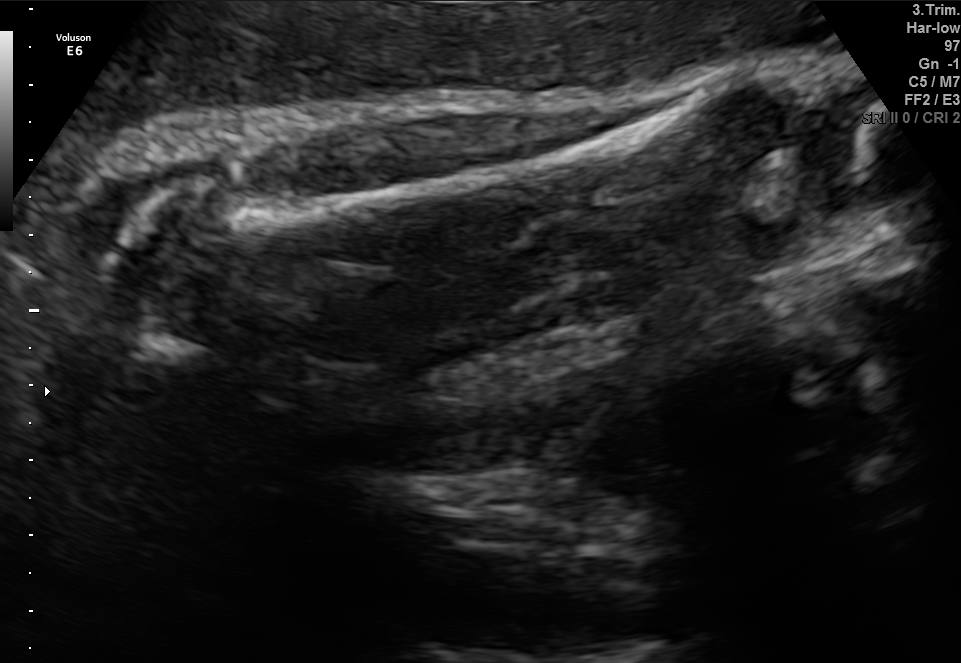
Identify the standard plane in this ultrasound image: fetal abdomen, fetal brain, fetal femur, fetal thorax, maternal cervix, or other. If it's fetal brain and one of the three standard brain planes (trans-thalamic, trans-cerebellum, trans-ventricular), name which.

Fetal femur